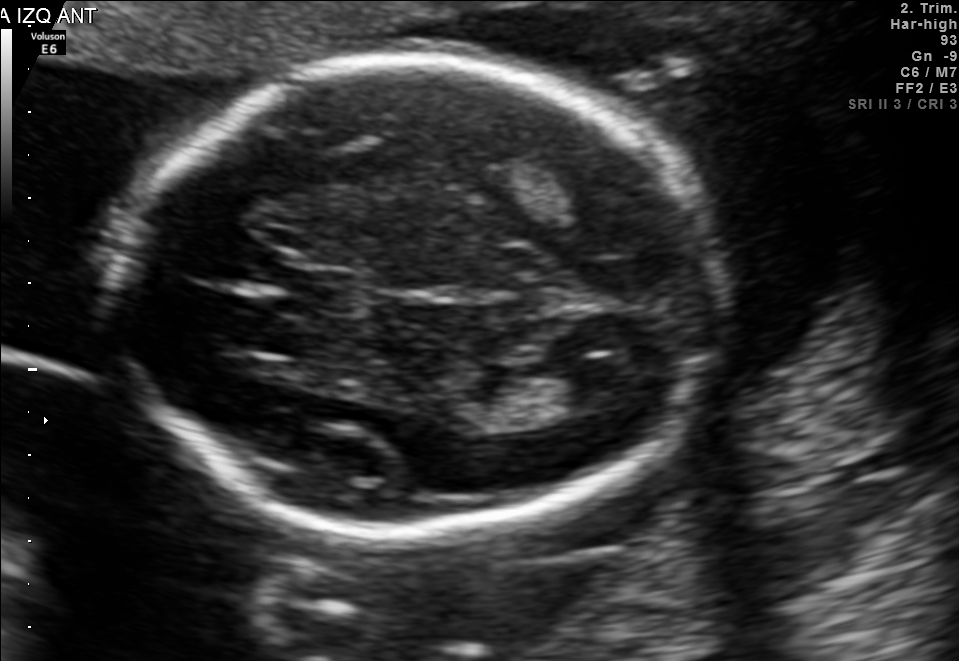
In this fetal brain, trans-thalamic plane, give the bounding box of the cavum septum pellucidum.

[282,269,352,313]